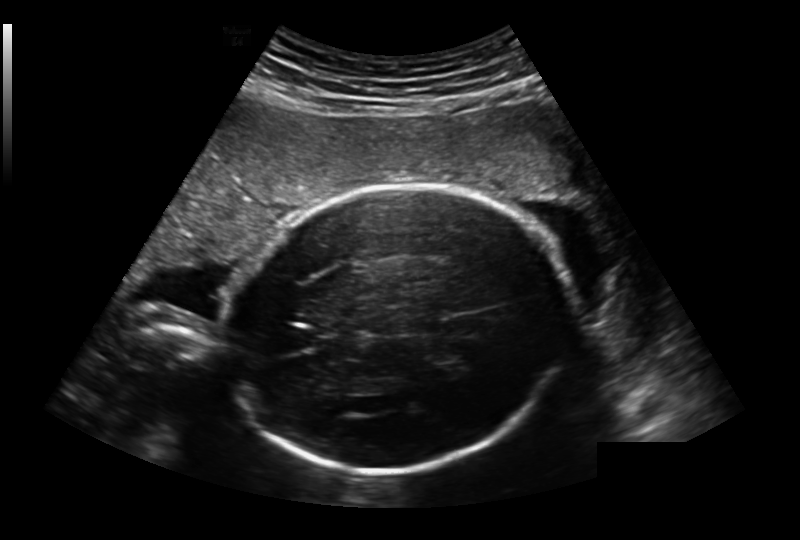
What is the fetal head circumference? Image width is 188.6 mm.

240.9 mm